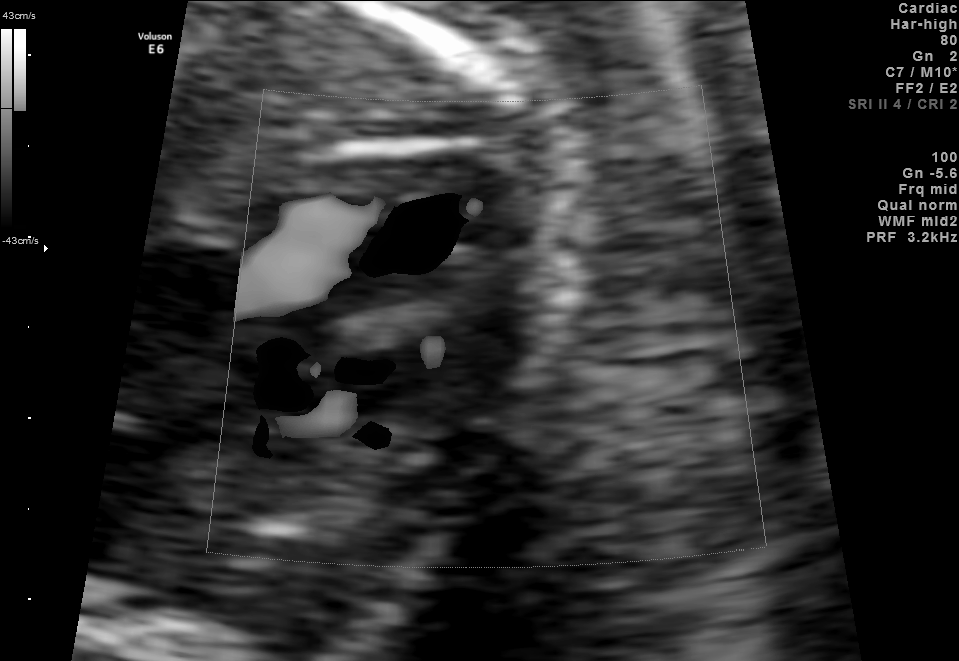
Identify the standard plane in this ultrasound image: fetal abdomen, fetal brain, fetal femur, fetal thorax, maternal cervix, or other. If it's fetal brain and one of the three standard brain planes (trans-thalamic, trans-cerebellum, trans-ventricular), name which.

Other